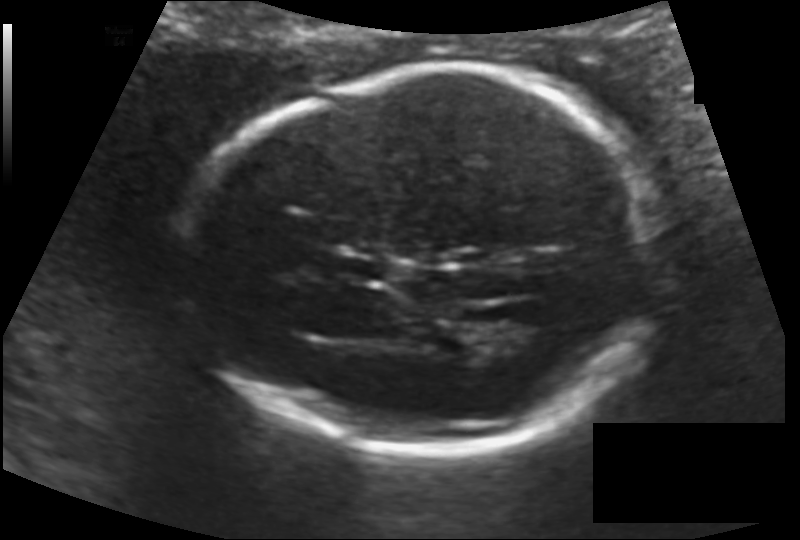
In this fetal head ultrasound, give the bounding box of the fetal head. Image width: 102.3 mm.

[189,67,661,453]